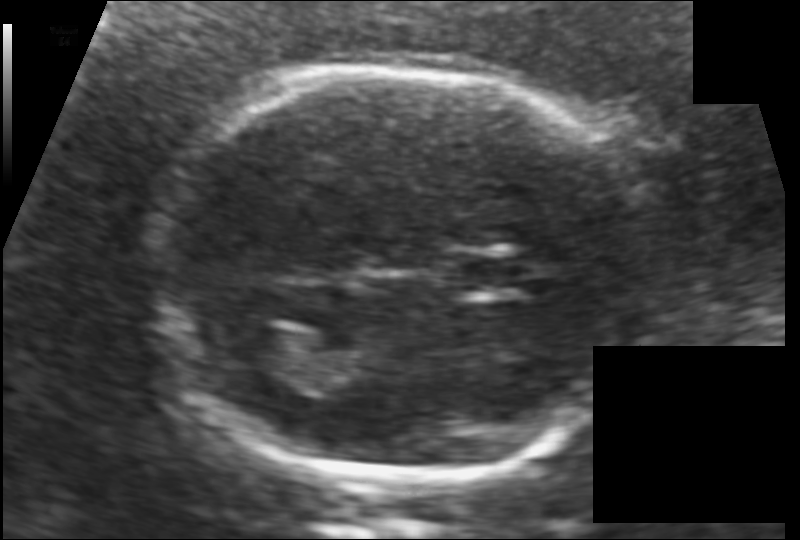
Fetal head ultrasound. Image width: 94.0 mm. Locate the fetal head and, if visible, the cavum septum pellucidum (CSP) and lateral ventricle (LV). Give bounding boxes as [x1,y1,x2,y2].

Head: [153,65,646,486]
CSP: [453,254,522,295]
Lateral ventricle: [220,315,300,376]